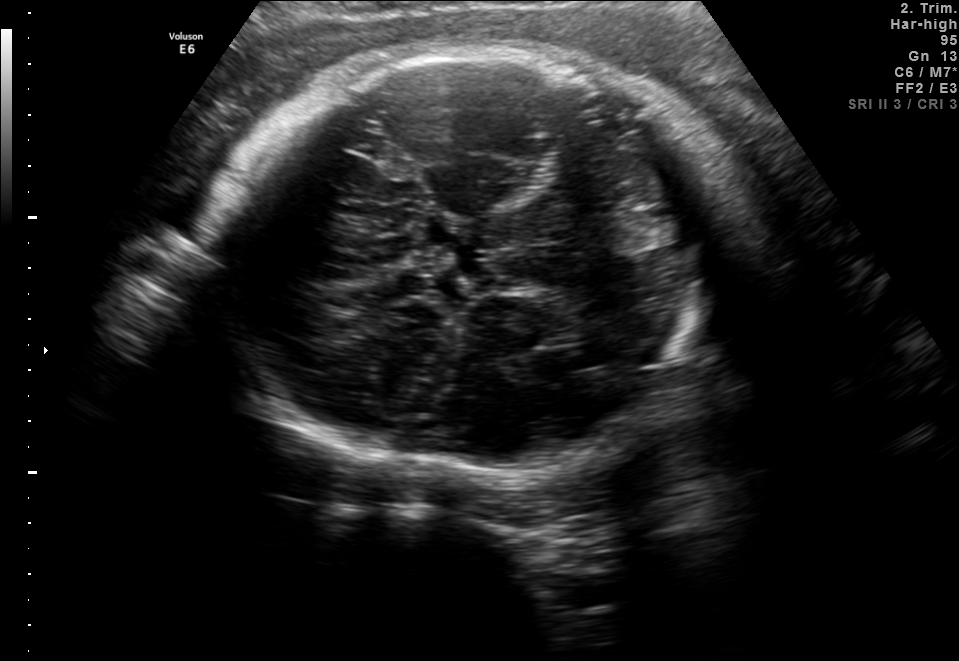
Fetal brain, trans-thalamic plane. Give [x1,y1,x2,y2] bounding boxes for each visible structure among: fetal head, CSP, LV.

Head: [204,49,747,472]